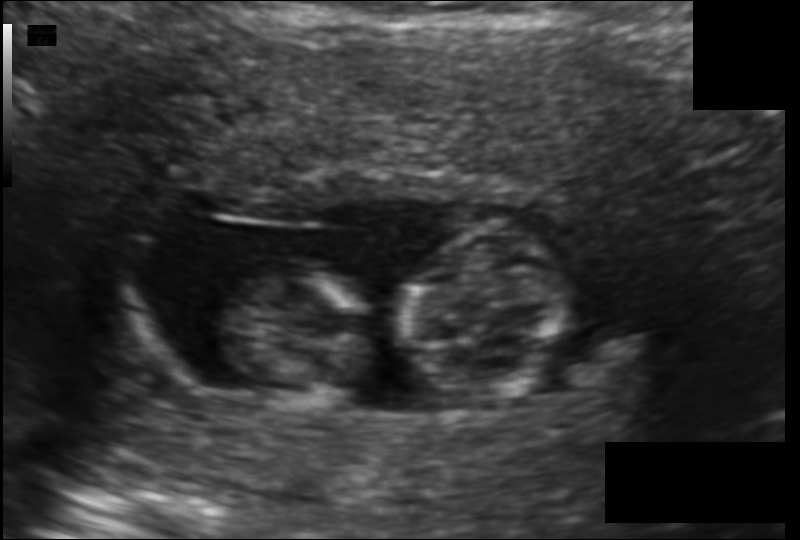
Estimate the fetal head circumference from this 2D ultrasound. Image width: 95.3 mm.

Head circumference: 67.9 mm.